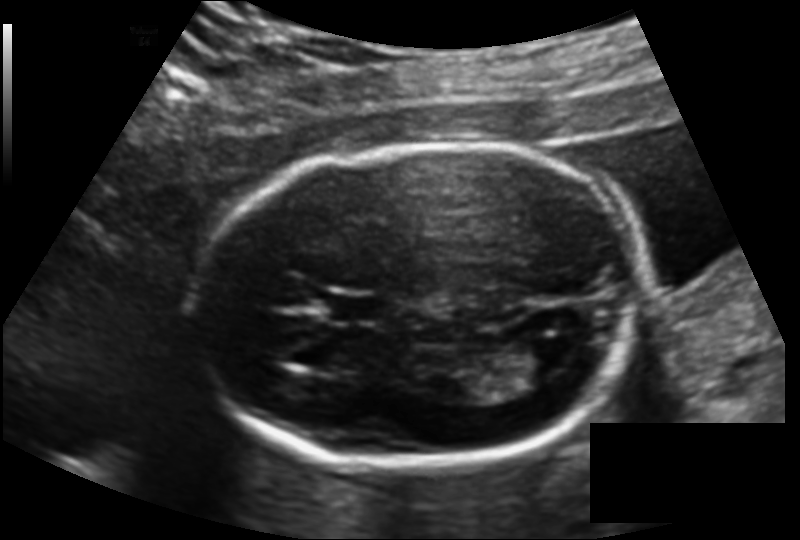
From this fetal ultrasound, estimate the head circumference (image width 109.3 mm).

Head circumference: 174.9 mm.